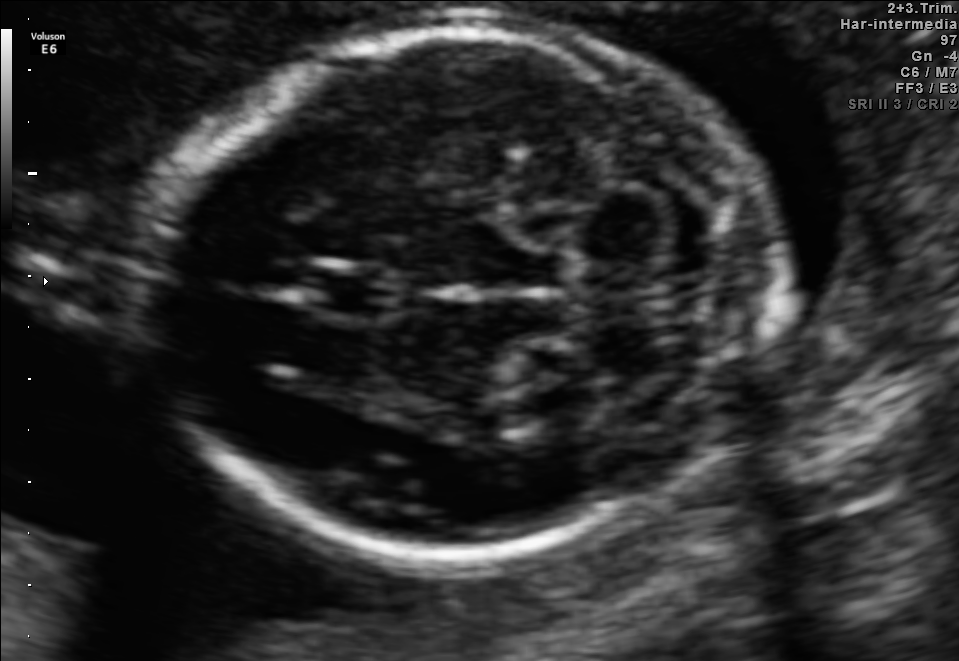
Fetal brain, trans-cerebellum plane. Locate the fetal head.

Head: [145,28,782,551]